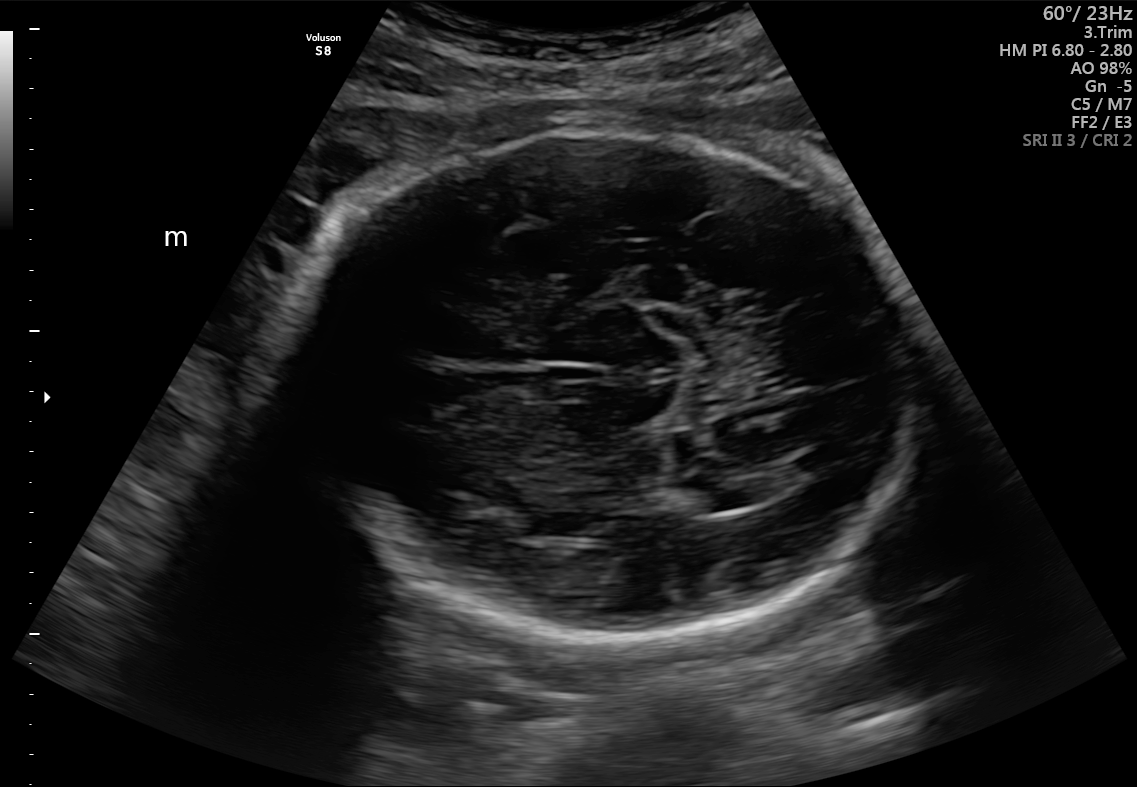
In this fetal brain, trans-thalamic plane, give the bounding box of the lateral ventricle.

[684,465,767,519]